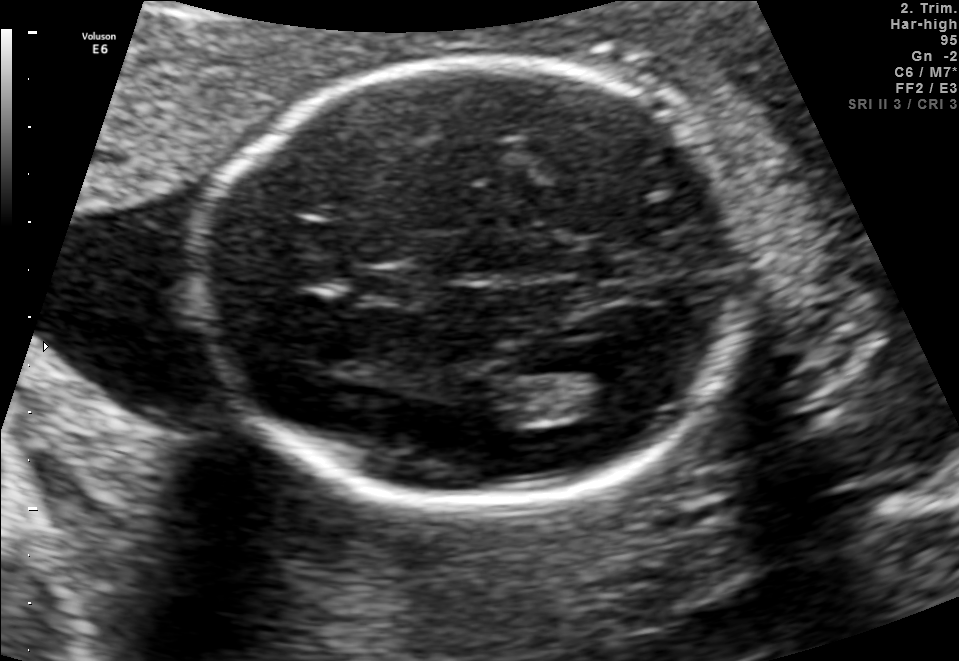
Fetal brain, trans-thalamic plane. Locate the lateral ventricle.

Lateral ventricle: [554,360,655,422]